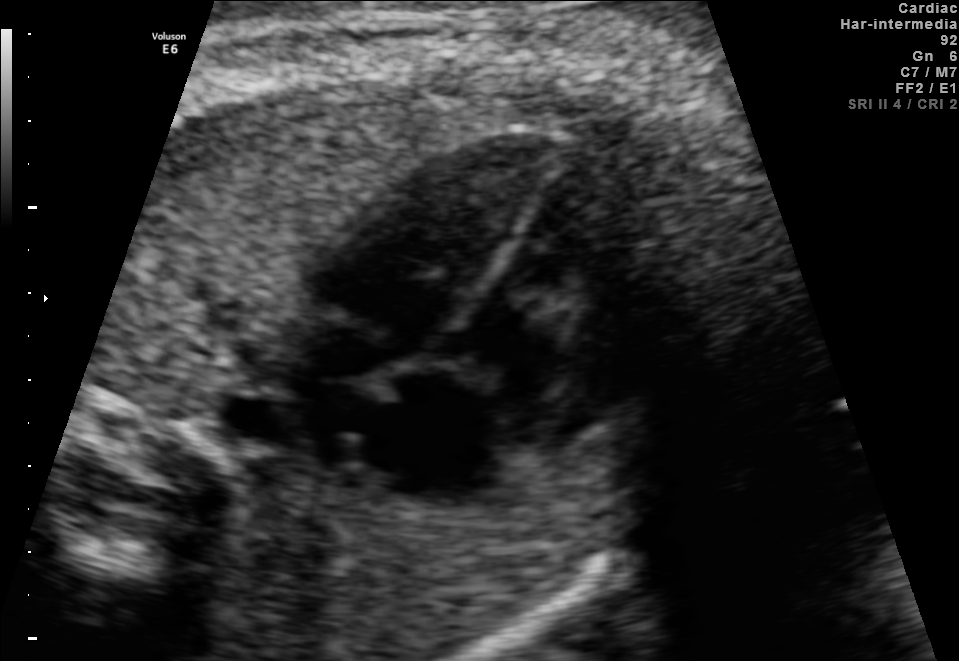
This is a 2D ultrasound frame. Does it show fetal abdomen, fetal brain, fetal femur, fetal thorax, maternal cervix, or other? If it's fetal brain and one of the three standard brain planes (trans-thalamic, trans-cerebellum, trans-ventricular), name which.

Fetal thorax